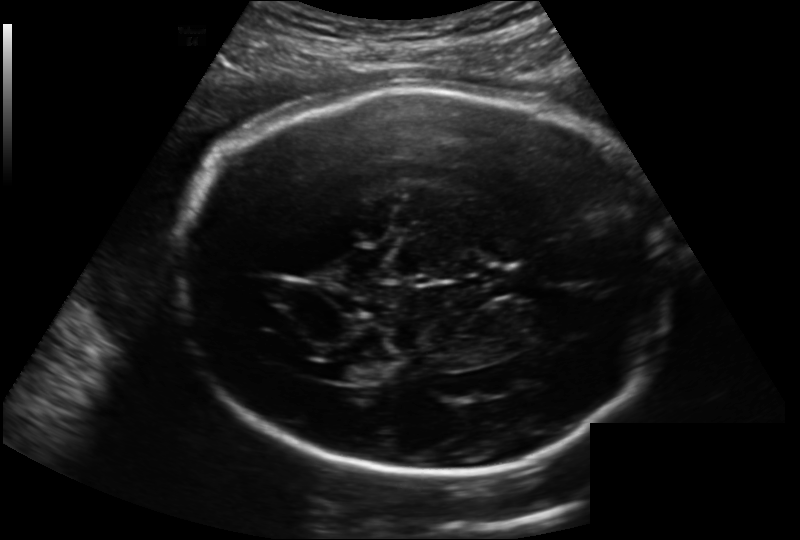
Fetal head ultrasound. Image width: 161.8 mm. Where is the fetal head?

Head bounding box: [179,87,668,477]